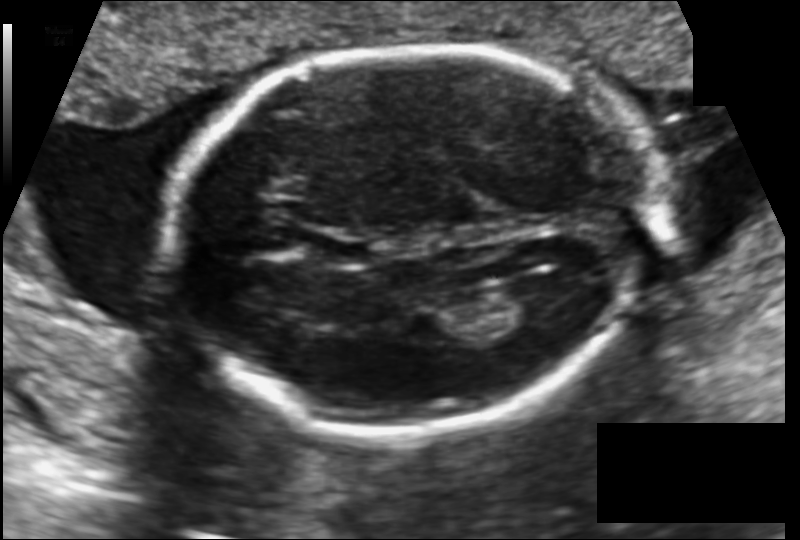
Fetal head ultrasound. Image width: 106.0 mm. Where is the fetal head?

Head bounding box: [170,47,650,435]